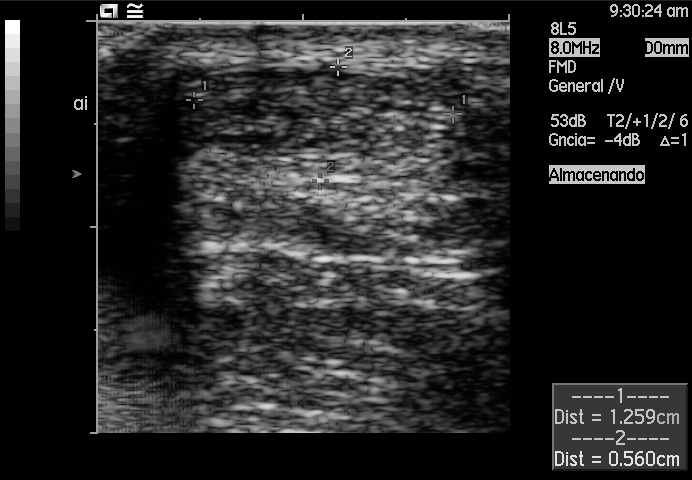
Classify this ultrasound image as one of these — fetal abdomen, fetal brain, fetal femur, fetal thorax, maternal cervix, or other. If it's fetal brain and one of the three standard brain planes (trans-thalamic, trans-cerebellum, trans-ventricular), name which.

Other